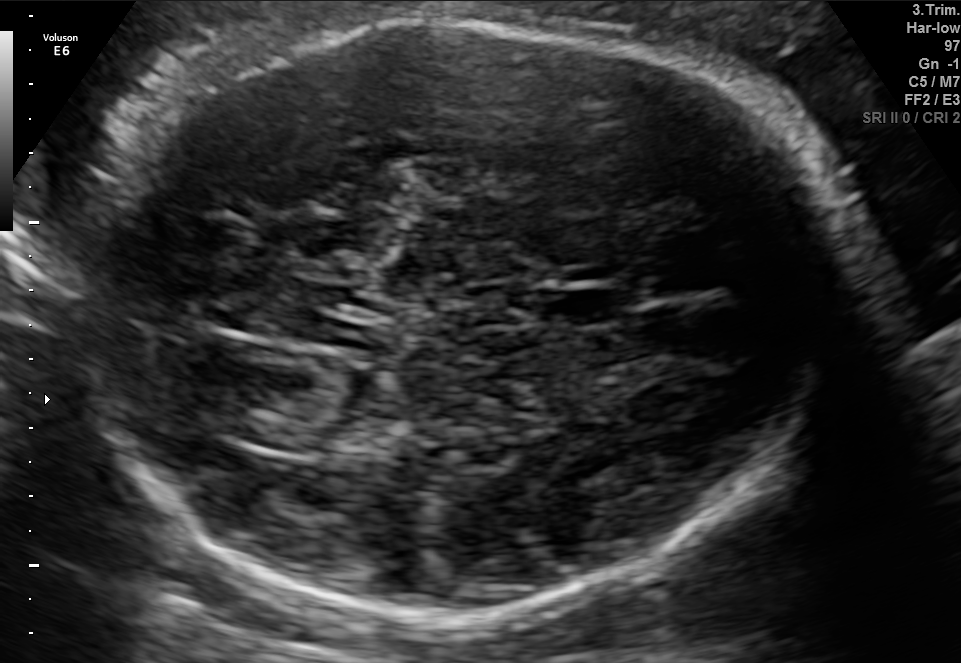
In this fetal brain, trans-thalamic plane, give bounding boxes for the head outline, cavum septum pellucidum (CSP), and lateral ventricle (LV), where visible.

Head: [82,16,835,619]
CSP: [537,287,624,326]
Lateral ventricle: [232,405,322,456]